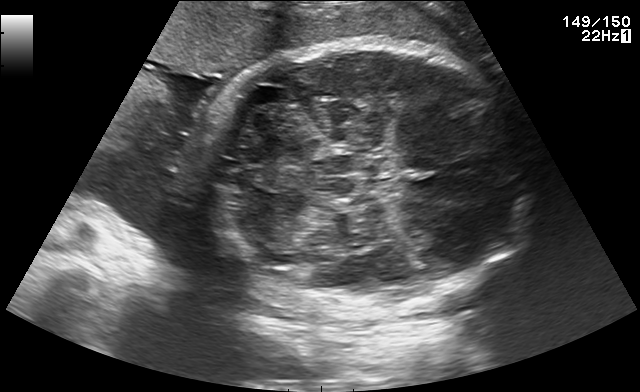
In this fetal brain, trans-cerebellum plane, give bounding boxes for the head outline, cavum septum pellucidum (CSP), and lateral ventricle (LV), where visible.

Head: [202,41,528,308]